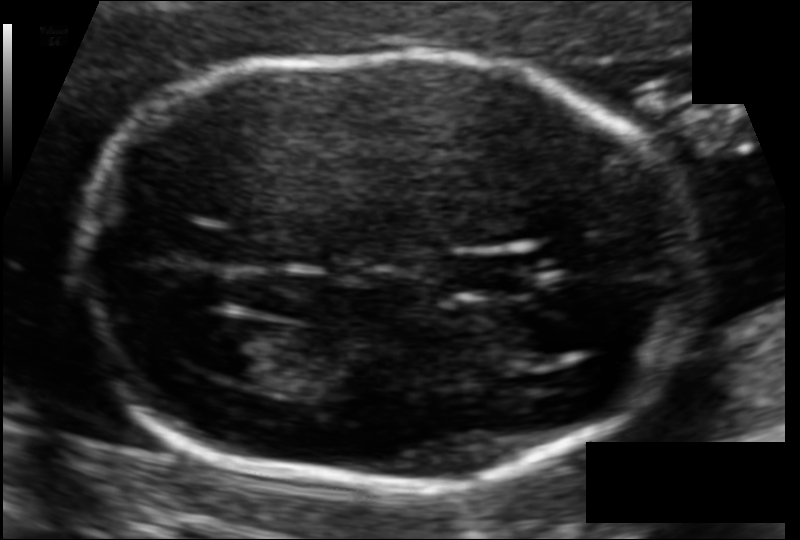
Estimate the fetal head circumference from this 2D ultrasound.

Head circumference: 159.9 mm (image width 73.9 mm).